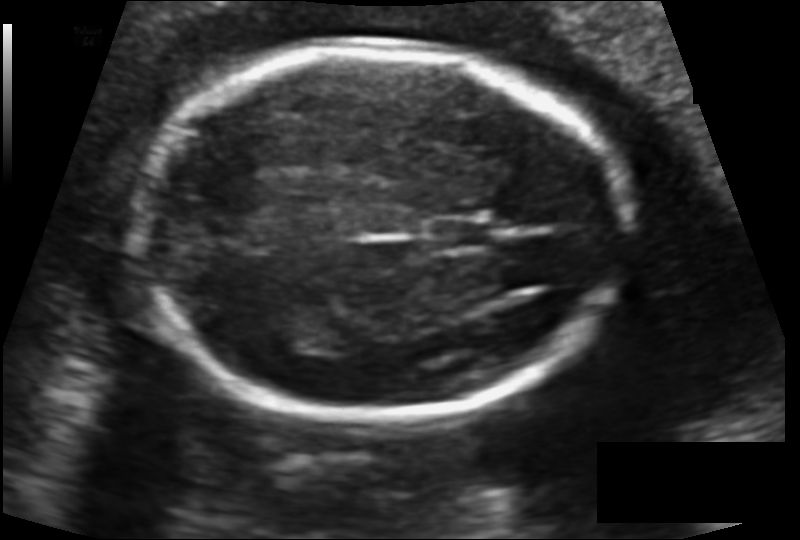
Fetal head ultrasound. Image width: 98.1 mm. Give [x1,y1,x2,y2] bounding boxes for each visible structure among: fetal head, CSP, LV.

Head: [134,51,626,417]